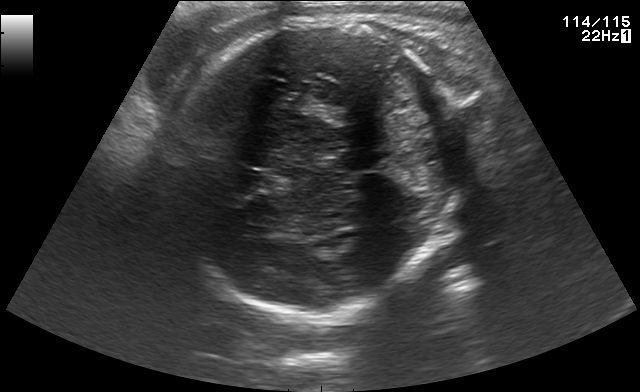
Fetal brain, trans-thalamic plane. Give [x1,y1,x2,y2] bounding boxes for each visible structure among: fetal head, CSP, LV.

Head: [166,24,466,313]